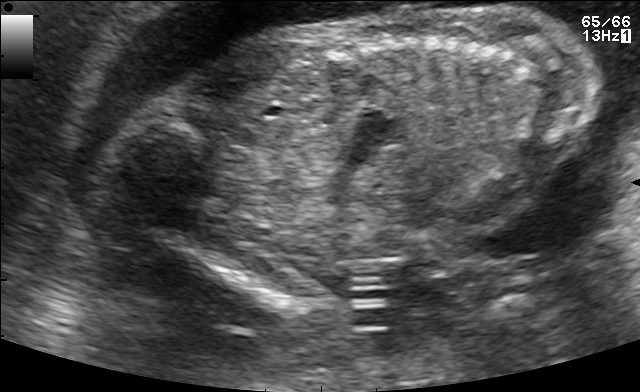
This is a 2D ultrasound frame. Does it show fetal abdomen, fetal brain, fetal femur, fetal thorax, maternal cervix, or other? If it's fetal brain and one of the three standard brain planes (trans-thalamic, trans-cerebellum, trans-ventricular), name which.

Other